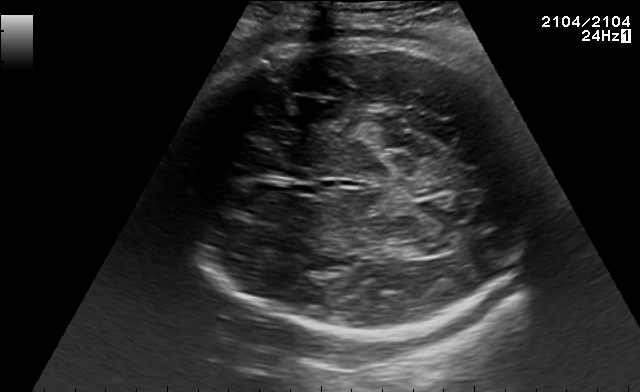
Fetal brain, trans-thalamic plane. Locate the fetal head and, if visible, the cavum septum pellucidum (CSP) and lateral ventricle (LV). Give bounding boxes as [x1,y1,x2,y2].

Head: [168,40,538,335]
CSP: [293,185,317,194]
Lateral ventricle: [412,234,459,258]